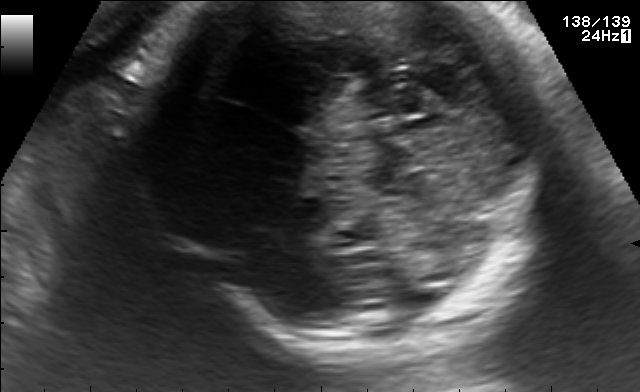
Fetal brain, trans-cerebellum plane. Where is the fetal head?

Head bounding box: [159,1,551,350]